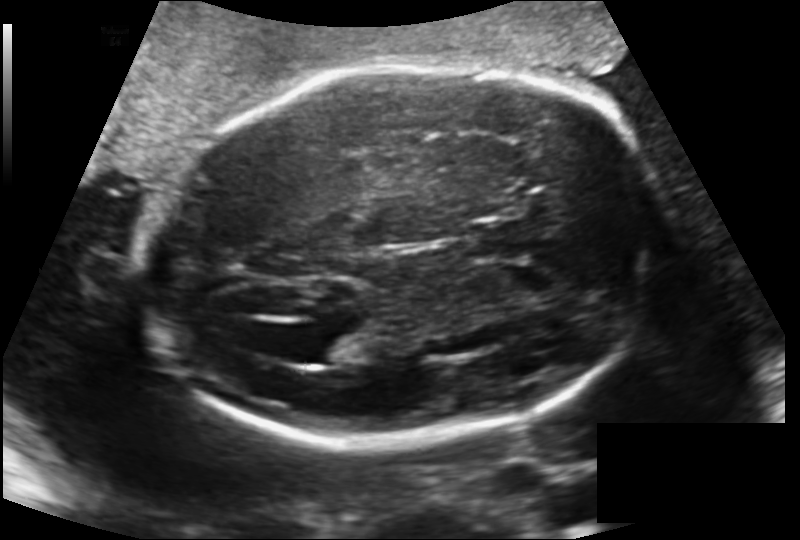
In this fetal head ultrasound, give the bounding box of the lateral ventricle. Image width: 136.0 mm.

[308,330,361,367]